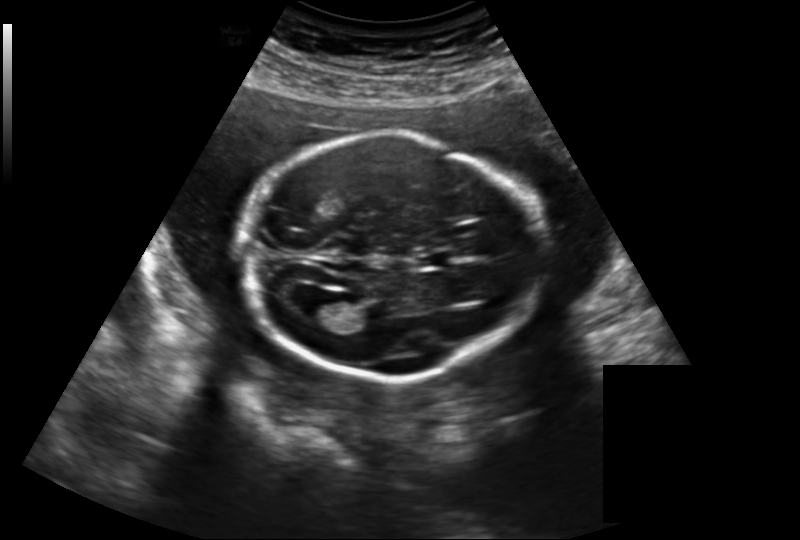
Fetal head ultrasound. Image width: 175.2 mm. Where is the fetal head?

Head bounding box: [241,133,542,381]